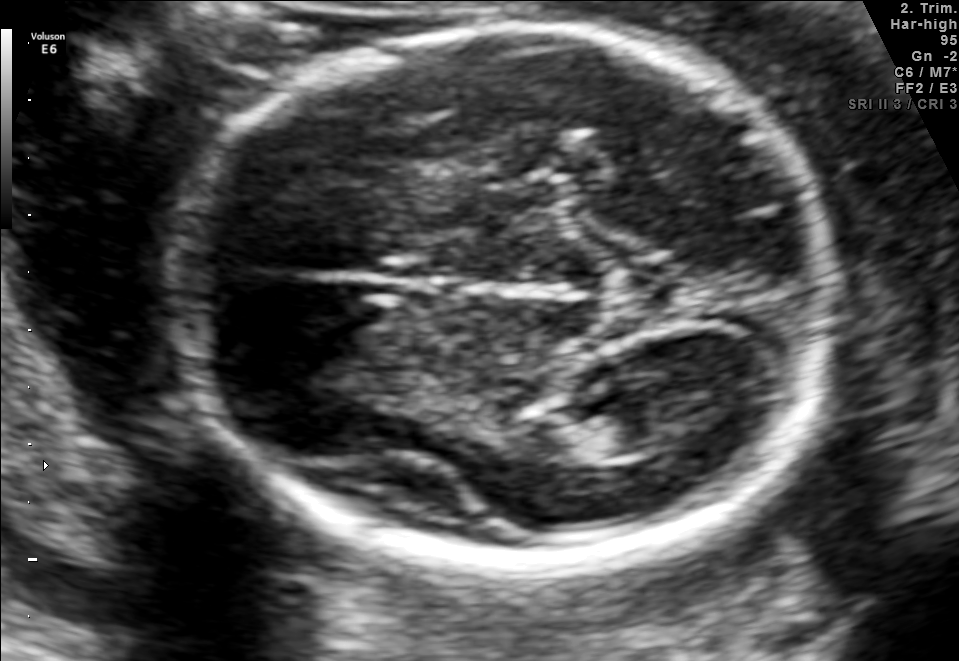
Fetal brain, trans-thalamic plane. Locate the lateral ventricle.

Lateral ventricle: [552,382,672,470]